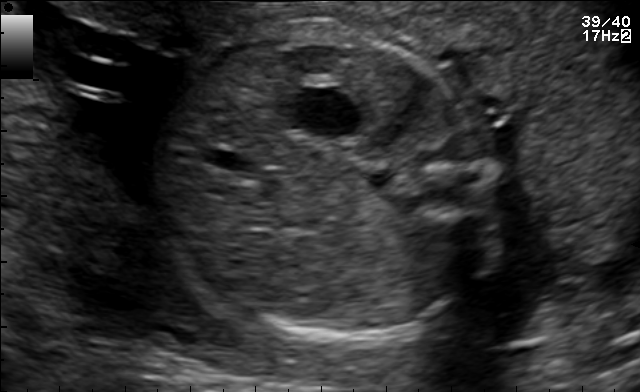
This is a 2D ultrasound frame. Does it show fetal abdomen, fetal brain, fetal femur, fetal thorax, maternal cervix, or other? If it's fetal brain and one of the three standard brain planes (trans-thalamic, trans-cerebellum, trans-ventricular), name which.

Fetal abdomen